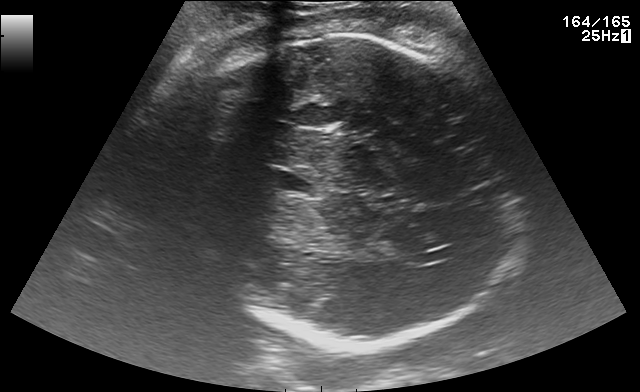
Fetal brain, trans-thalamic plane. Where is the cavum septum pellucidum?

CSP bounding box: [276,169,313,193]